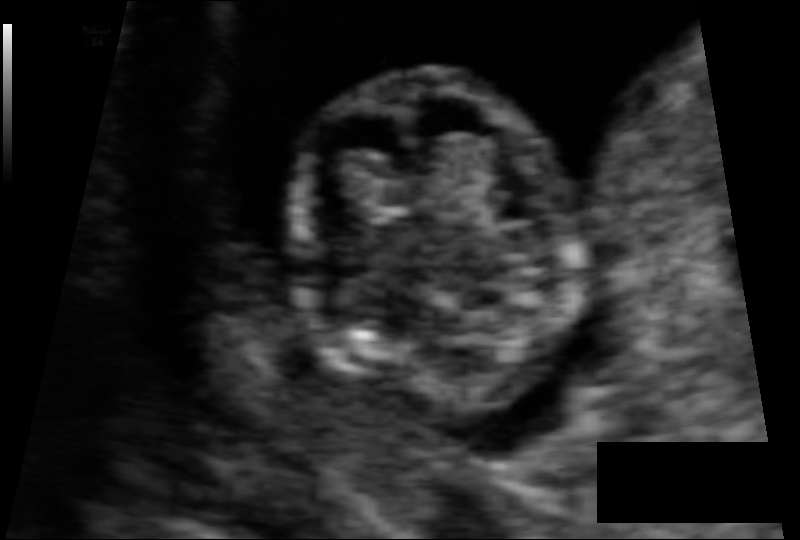
Fetal head ultrasound. Image width: 52.5 mm. Locate the fetal head and, if visible, the cavum septum pellucidum (CSP) and lateral ventricle (LV). Give bounding boxes as [x1,y1,x2,y2].

Head: [289,70,585,427]